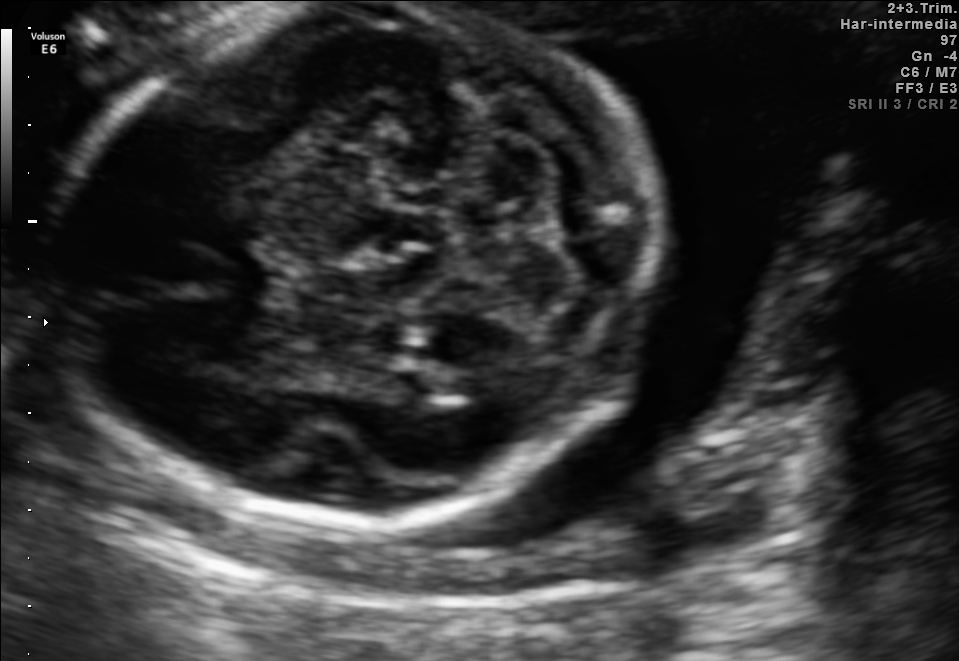
Identify the standard plane in this ultrasound image: fetal abdomen, fetal brain, fetal femur, fetal thorax, maternal cervix, or other. If it's fetal brain and one of the three standard brain planes (trans-thalamic, trans-cerebellum, trans-ventricular), name which.

Fetal brain (trans-cerebellum plane)